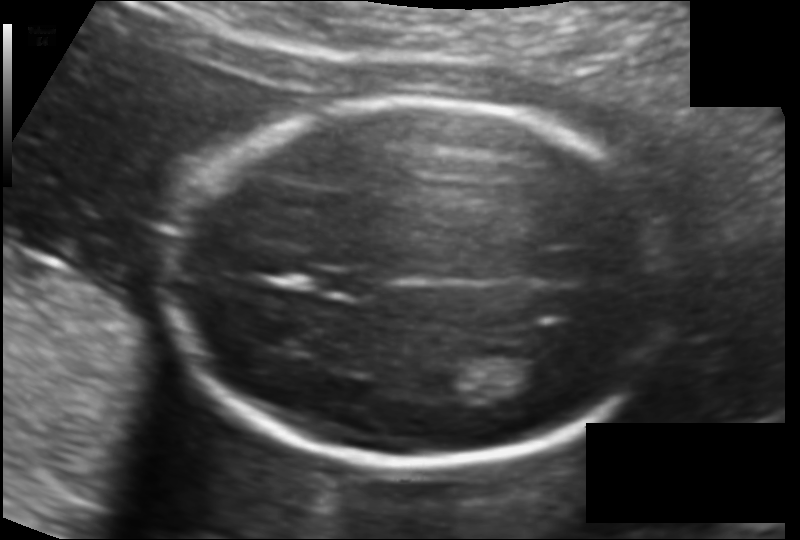
Fetal head ultrasound. Image width: 97.1 mm. Where is the cavum septum pellucidum?

CSP bounding box: [312,267,373,298]